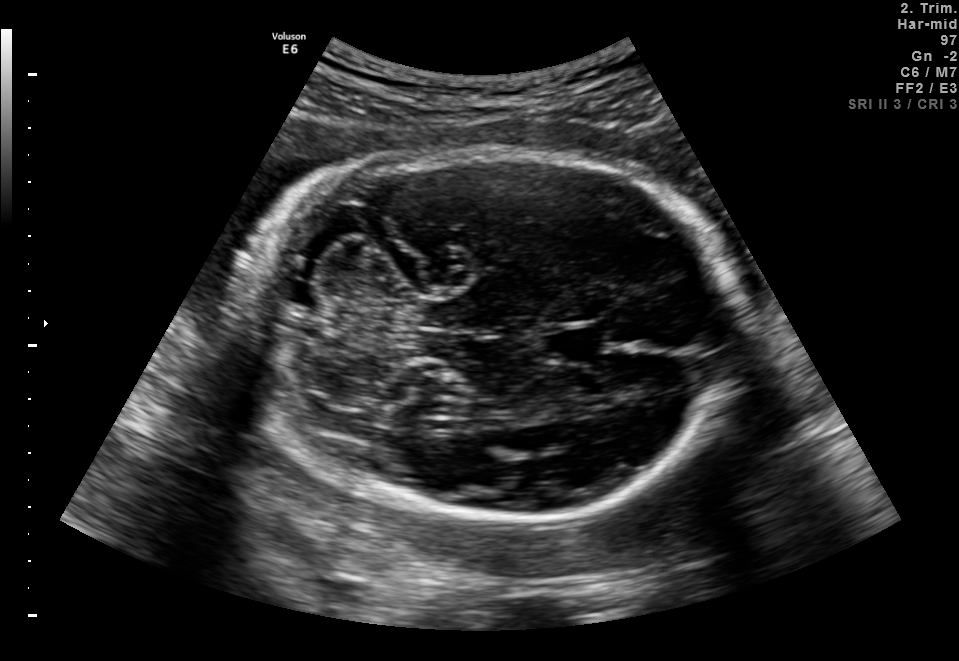
Identify the standard plane in this ultrasound image: fetal abdomen, fetal brain, fetal femur, fetal thorax, maternal cervix, or other. If it's fetal brain and one of the three standard brain planes (trans-thalamic, trans-cerebellum, trans-ventricular), name which.

Fetal brain (trans-cerebellum plane)